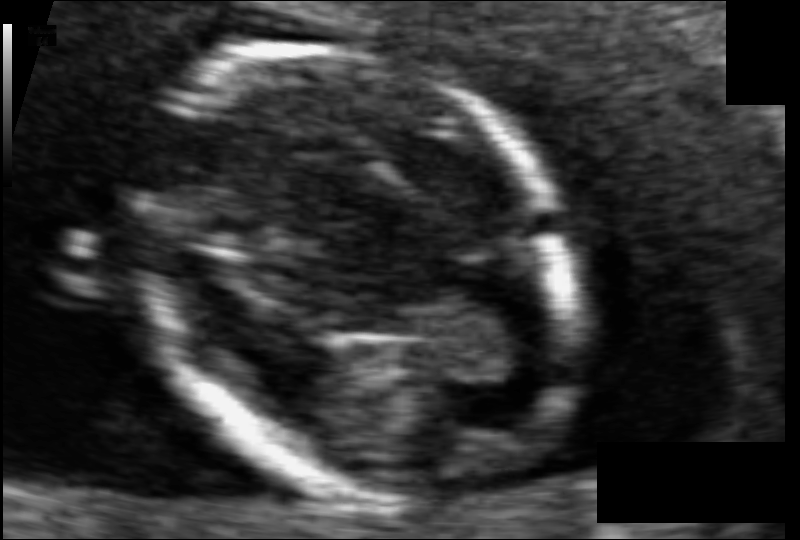
Fetal head ultrasound. Image width: 48.9 mm. Give [x1,y1,x2,y2] bounding boxes for each visible structure among: fetal head, CSP, LV.

Head: [137,47,568,498]